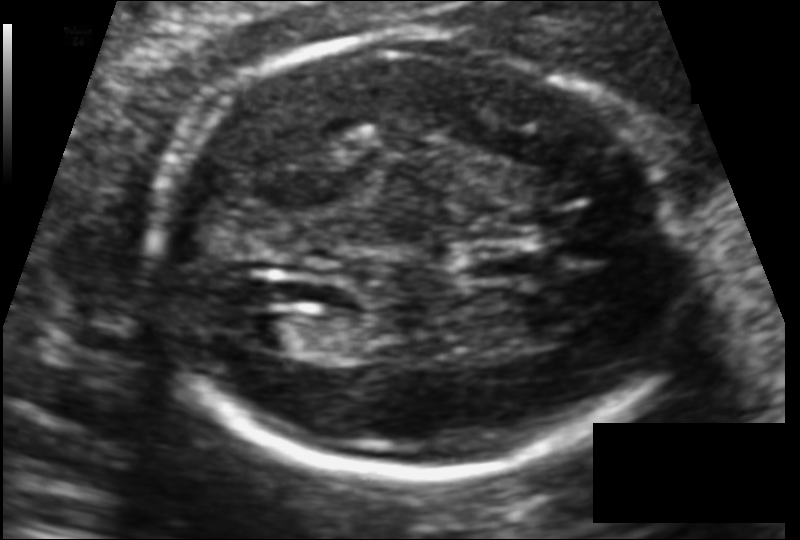
In this fetal head ultrasound, give the bounding box of the cavum septum pellucidum. Image width: 88.1 mm.

[461,250,530,285]